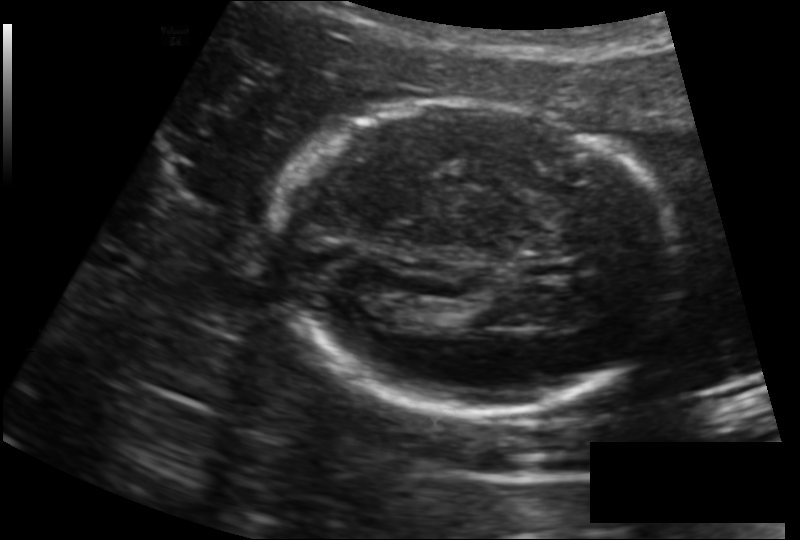
Fetal head ultrasound. Image width: 125.2 mm. Locate the fetal head.

Head: [275,105,673,413]